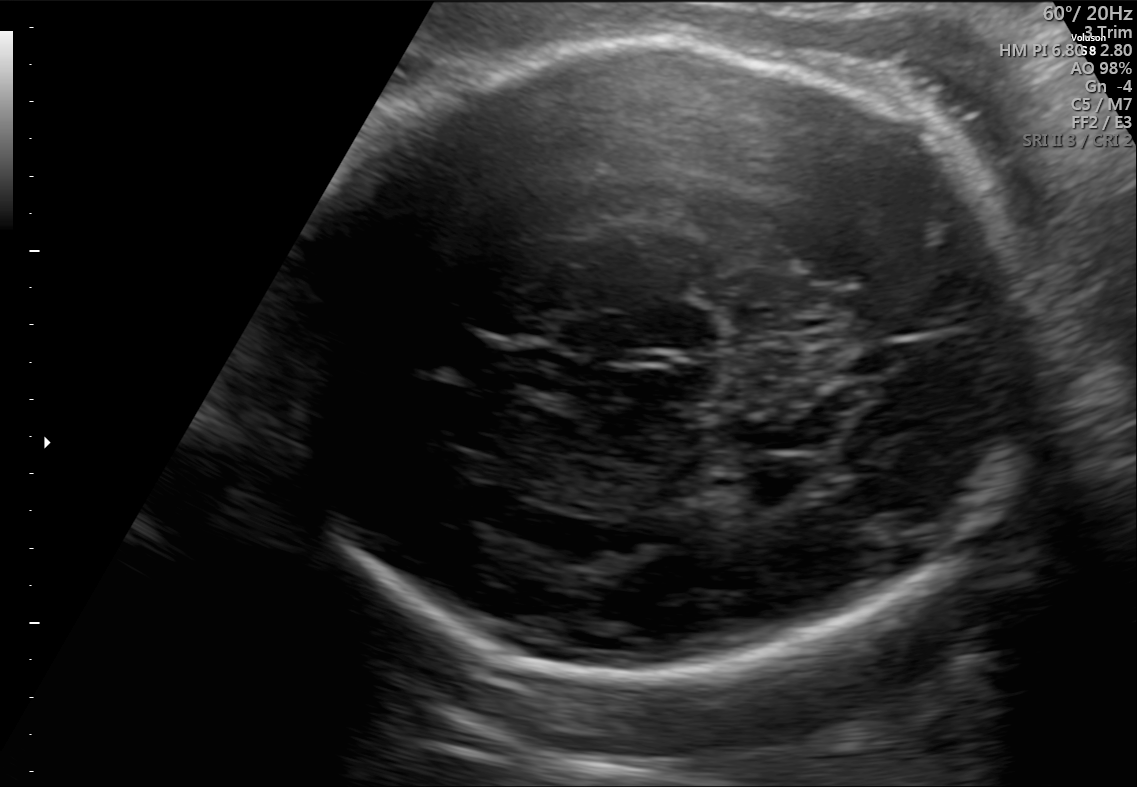
Fetal brain, trans-thalamic plane. Locate the fetal head.

Head: [270,39,1030,676]